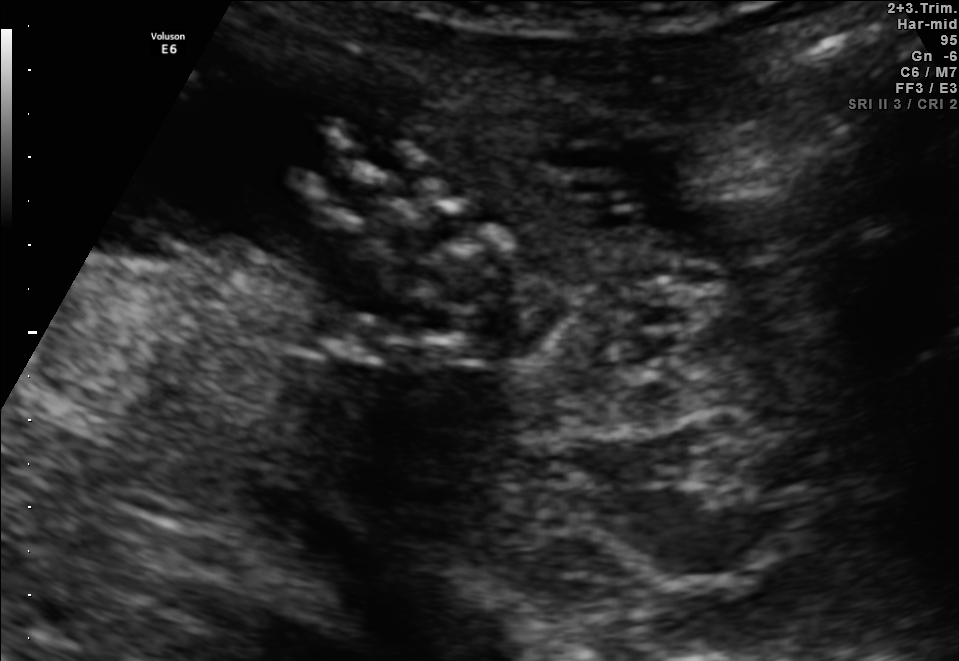
Identify the standard plane in this ultrasound image: fetal abdomen, fetal brain, fetal femur, fetal thorax, maternal cervix, or other. If it's fetal brain and one of the three standard brain planes (trans-thalamic, trans-cerebellum, trans-ventricular), name which.

Other